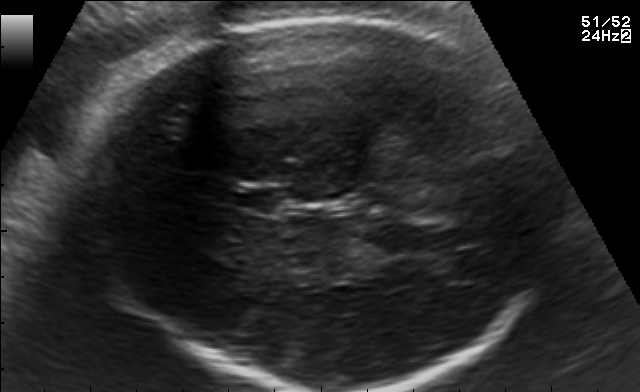
In this fetal brain, trans-thalamic plane, give the bounding box of the fetal head.

[86,13,553,390]